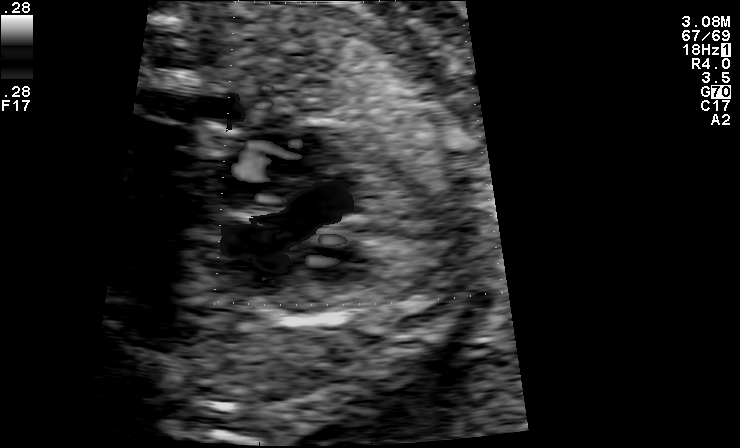
Which standard ultrasound plane is shown: fetal abdomen, fetal brain, fetal femur, fetal thorax, maternal cervix, or other? If it's fetal brain and one of the three standard brain planes (trans-thalamic, trans-cerebellum, trans-ventricular), name which.

Other